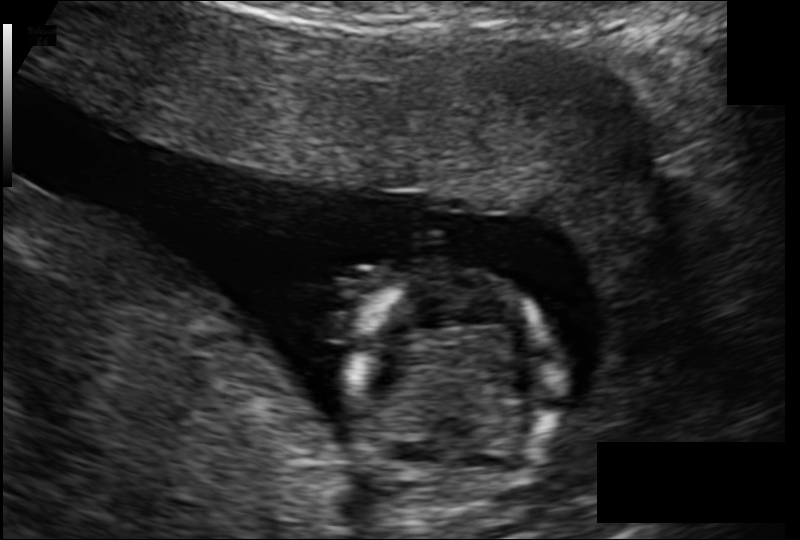
In this fetal head ultrasound, give bounding boxes for the head outline, cavum septum pellucidum (CSP), and lateral ventricle (LV), where visible. Image width: 98.6 mm.

Head: [344,270,560,511]